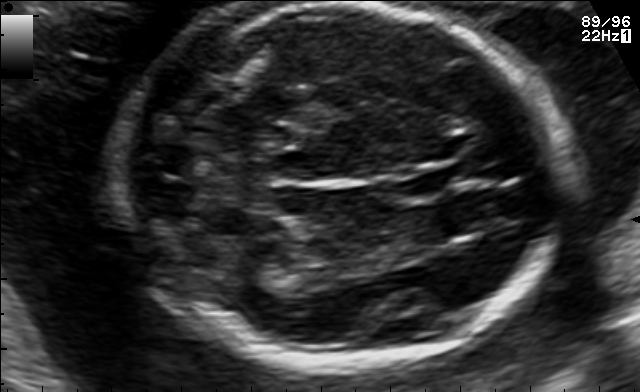
In this fetal brain, trans-thalamic plane, give the bounding box of the fetal head.

[115,2,558,365]